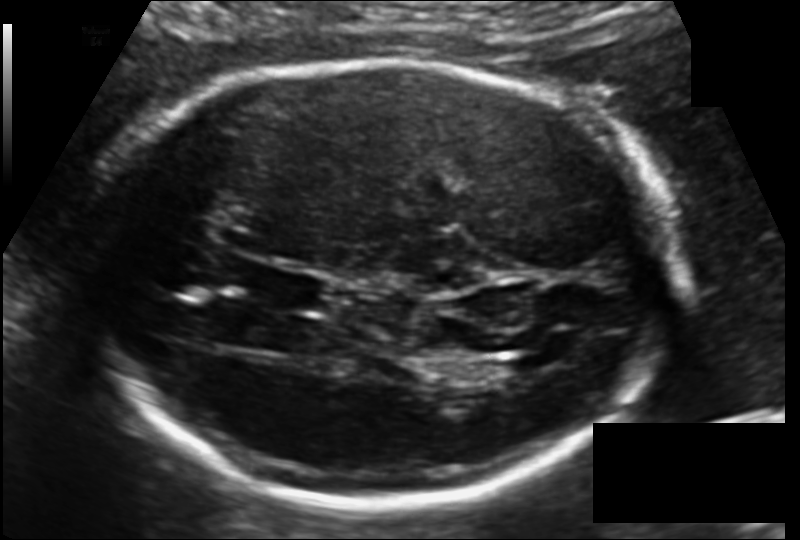
Measure the fetal head circumference shown in this ultrasound image. Image width: 107.8 mm.

Head circumference: 223.9 mm.